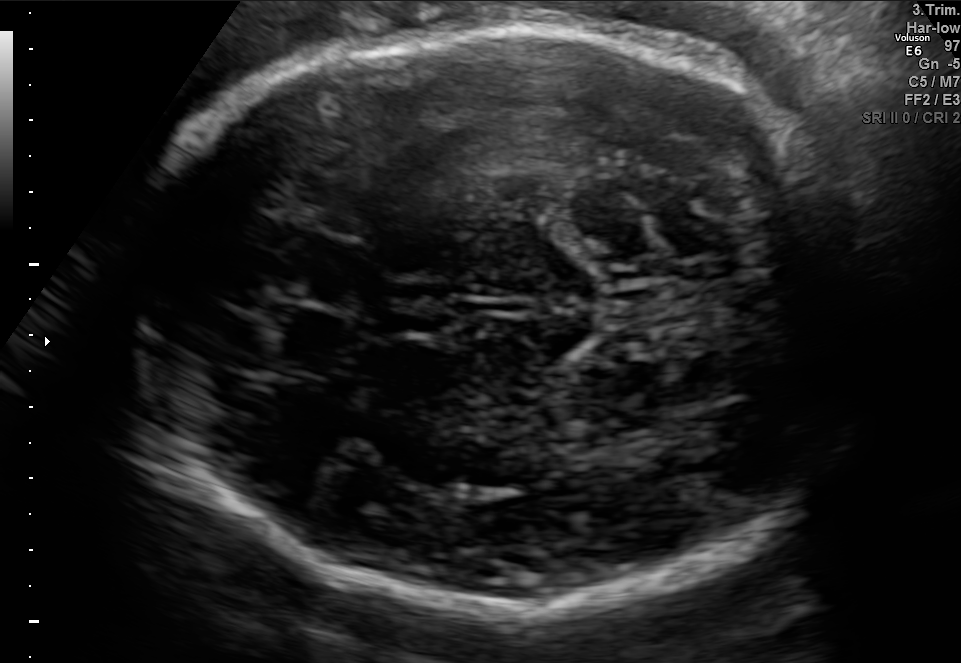
In this fetal brain, trans-thalamic plane, give bounding boxes for the head outline, cavum septum pellucidum (CSP), and lateral ventricle (LV), where visible.

Head: [126,26,865,617]